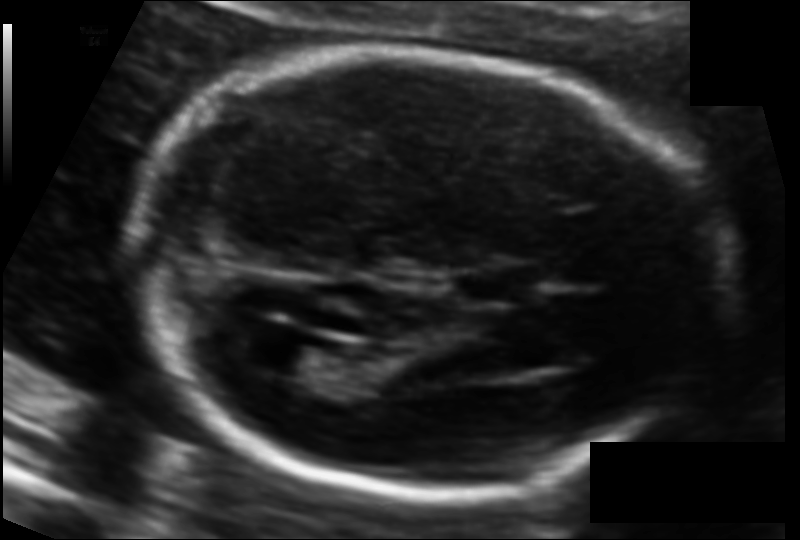
In this fetal head ultrasound, give the bounding box of the fetal head. Image width: 82.9 mm.

[131,53,704,500]